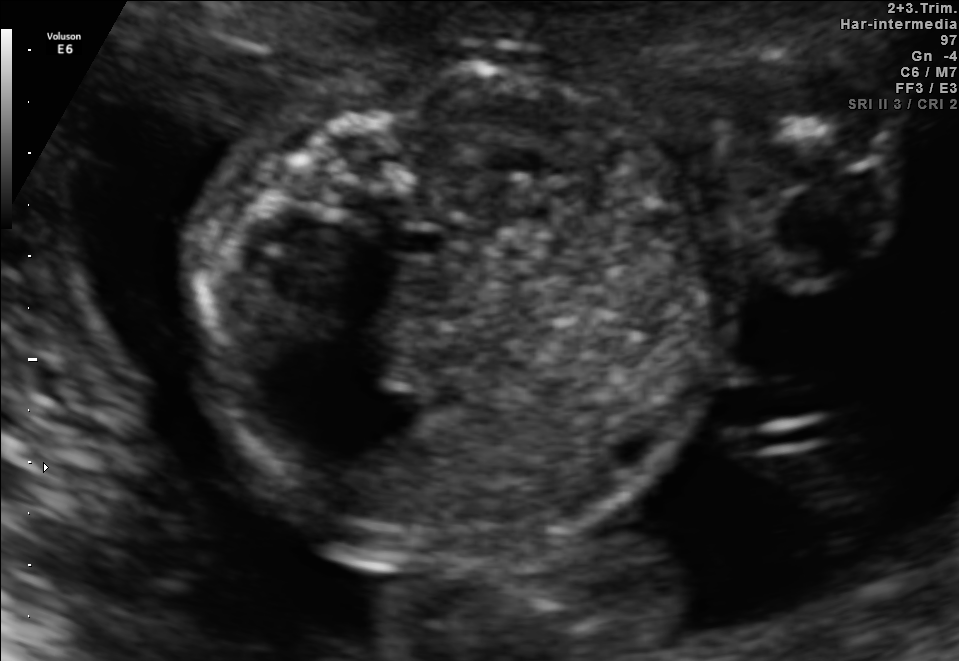
Classify this ultrasound image as one of these — fetal abdomen, fetal brain, fetal femur, fetal thorax, maternal cervix, or other. If it's fetal brain and one of the three standard brain planes (trans-thalamic, trans-cerebellum, trans-ventricular), name which.

Fetal abdomen